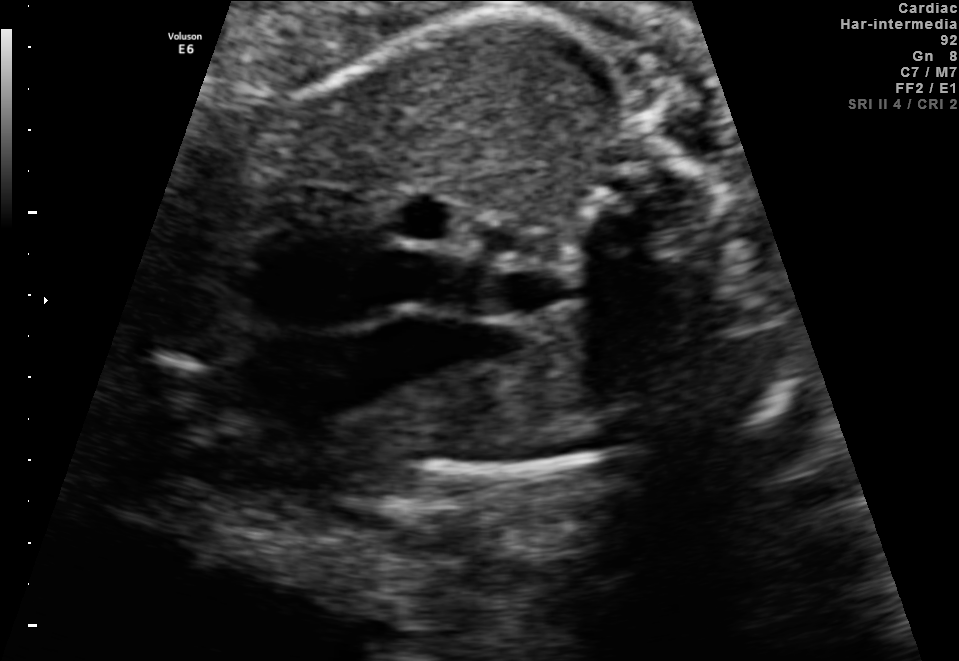
This is a 2D ultrasound frame. Does it show fetal abdomen, fetal brain, fetal femur, fetal thorax, maternal cervix, or other? If it's fetal brain and one of the three standard brain planes (trans-thalamic, trans-cerebellum, trans-ventricular), name which.

Other